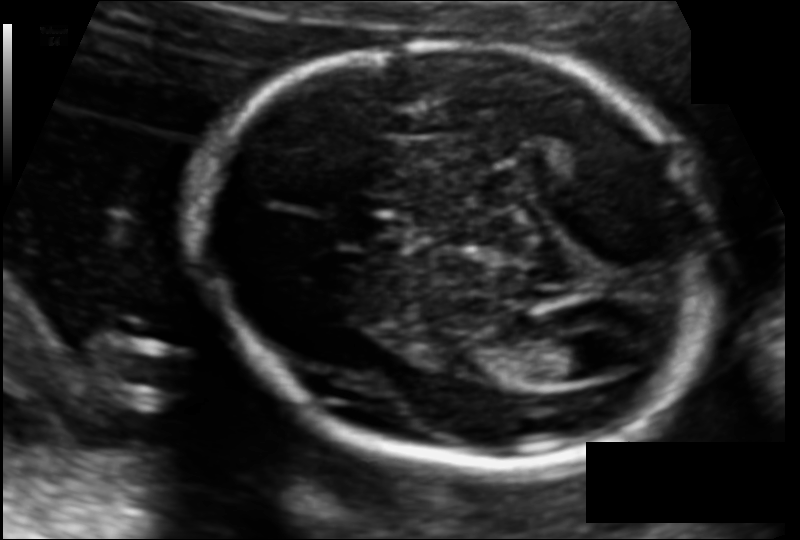
Fetal head ultrasound. Image width: 87.7 mm. Locate the cavum septum pellucidum.

CSP: [331,211,403,249]